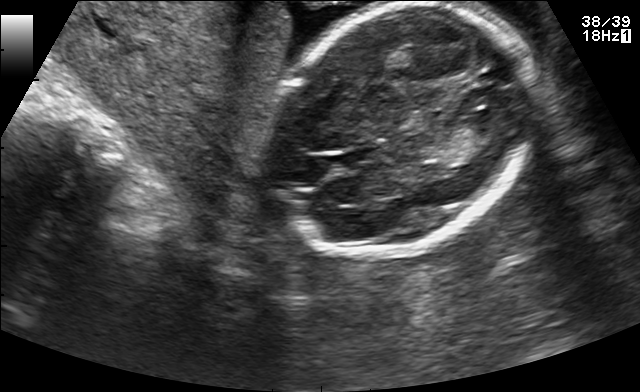
Fetal brain, trans-thalamic plane. Locate the fetal head and, if visible, the cavum septum pellucidum (CSP) and lateral ventricle (LV). Give bounding boxes as [x1,y1,x2,y2].

Head: [272,4,532,255]